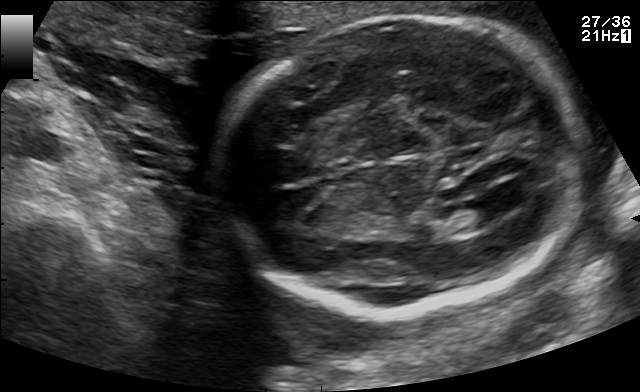
Fetal brain, trans-ventricular plane. Where is the lateral ventricle?

Lateral ventricle bounding box: [467,183,524,224]